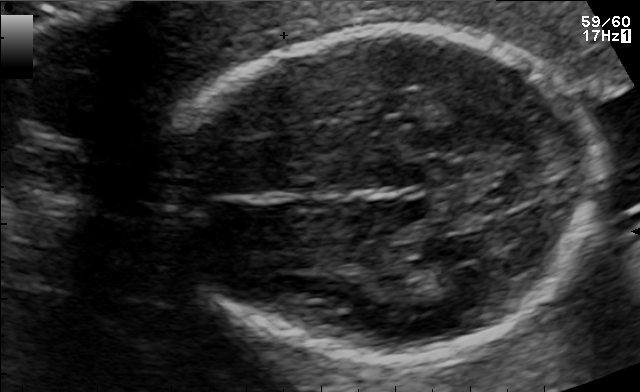
In this fetal brain, trans-thalamic plane, give bounding boxes for the head outline, cavum septum pellucidum (CSP), and lateral ventricle (LV), where visible.

Head: [169,27,599,362]